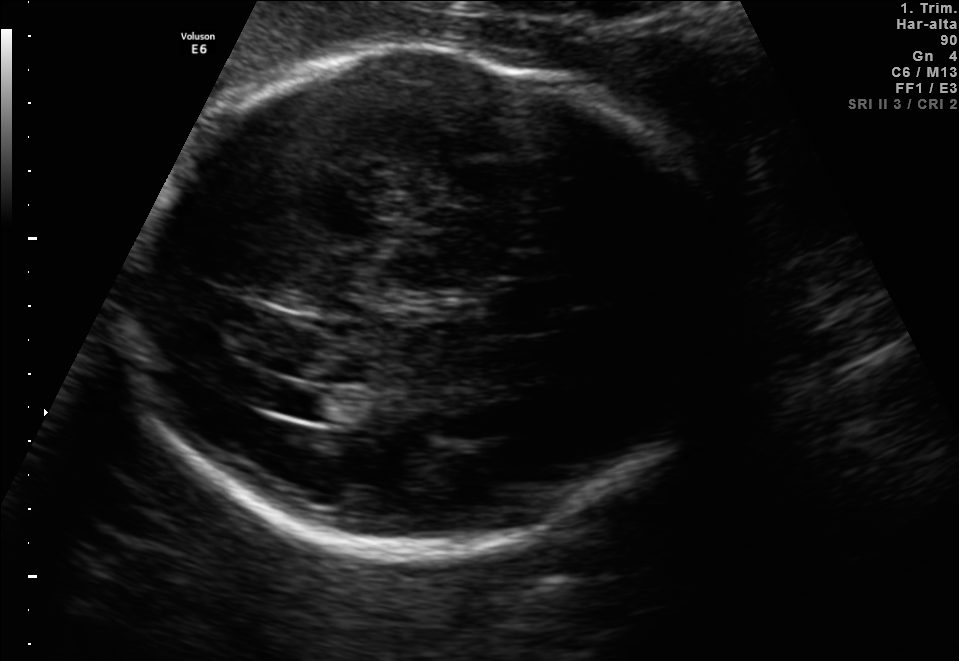
Fetal brain, trans-ventricular plane. Where is the lateral ventricle?

Lateral ventricle bounding box: [249,372,326,422]